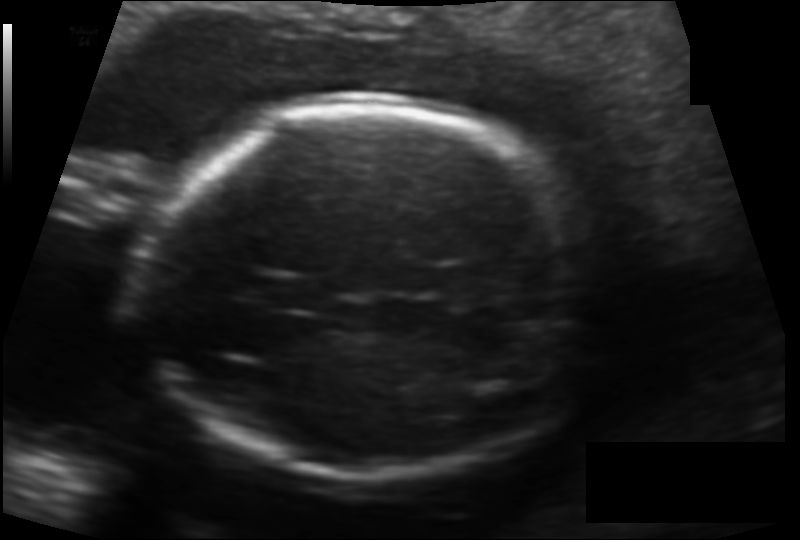
Measure the fetal head circumference shown in this ultrasound image. Image width: 105.8 mm.

Head circumference: 174.8 mm.